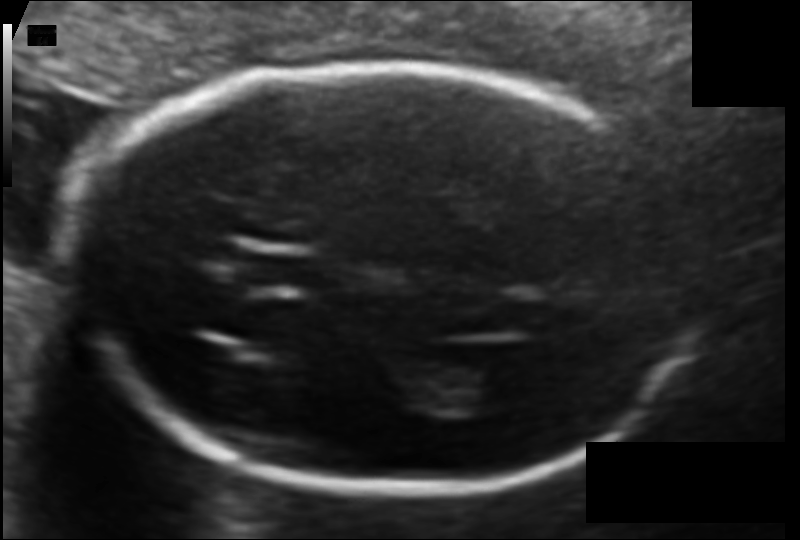
Fetal head ultrasound. Image width: 82.7 mm. Where is the fetal head?

Head bounding box: [83,63,705,490]